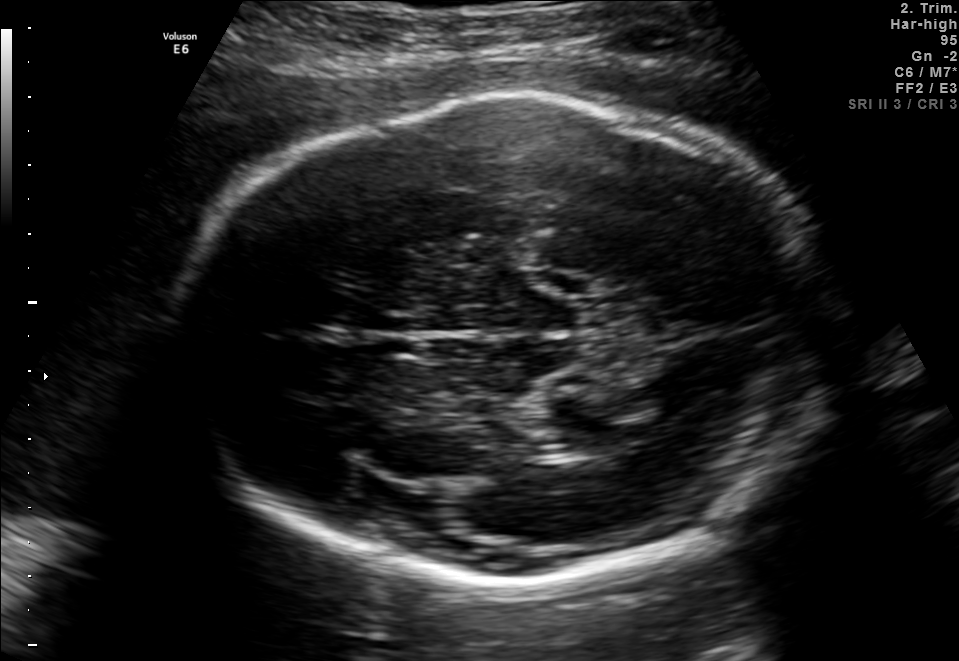
Fetal brain, trans-thalamic plane. Locate the fetal head and, if visible, the cavum septum pellucidum (CSP) and lateral ventricle (LV). Give bounding boxes as [x1,y1,x2,y2].

Head: [173,99,832,590]